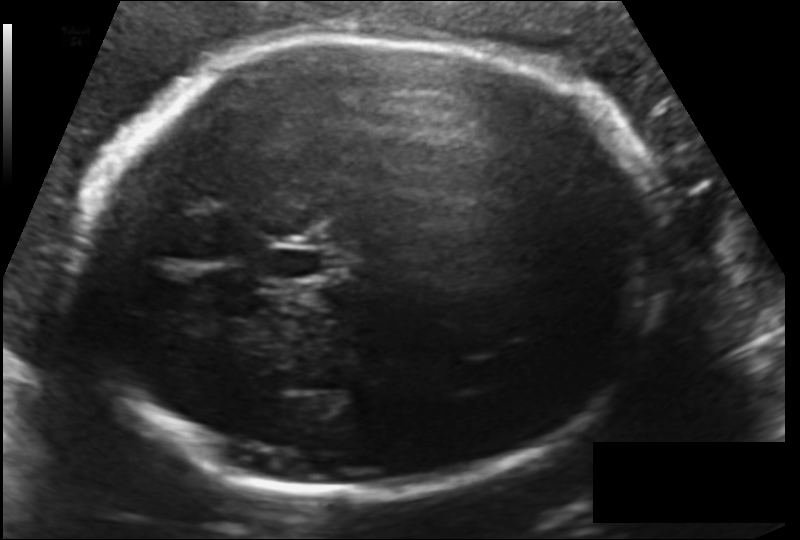
Fetal head ultrasound. Image width: 122.1 mm. Locate the fetal head.

Head: [74,35,666,498]